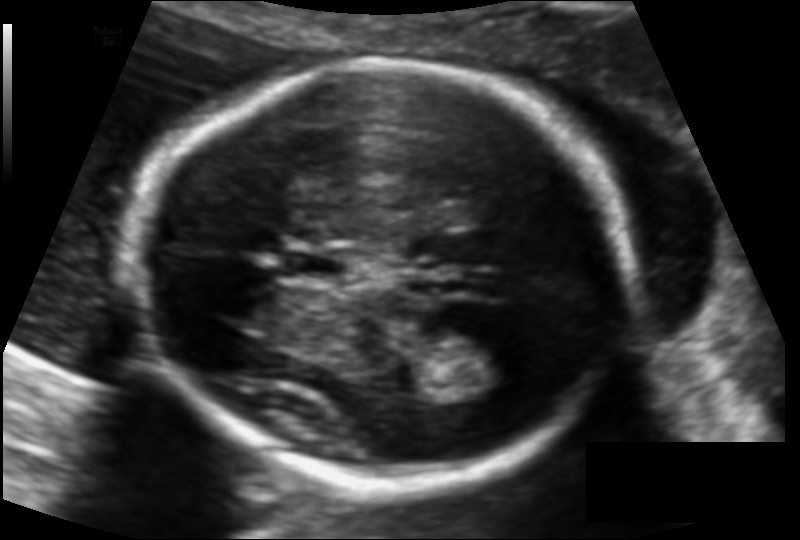
In this fetal head ultrasound, give the bounding box of the cavum septum pellucidum. Image width: 90.8 mm.

[284,249,346,283]